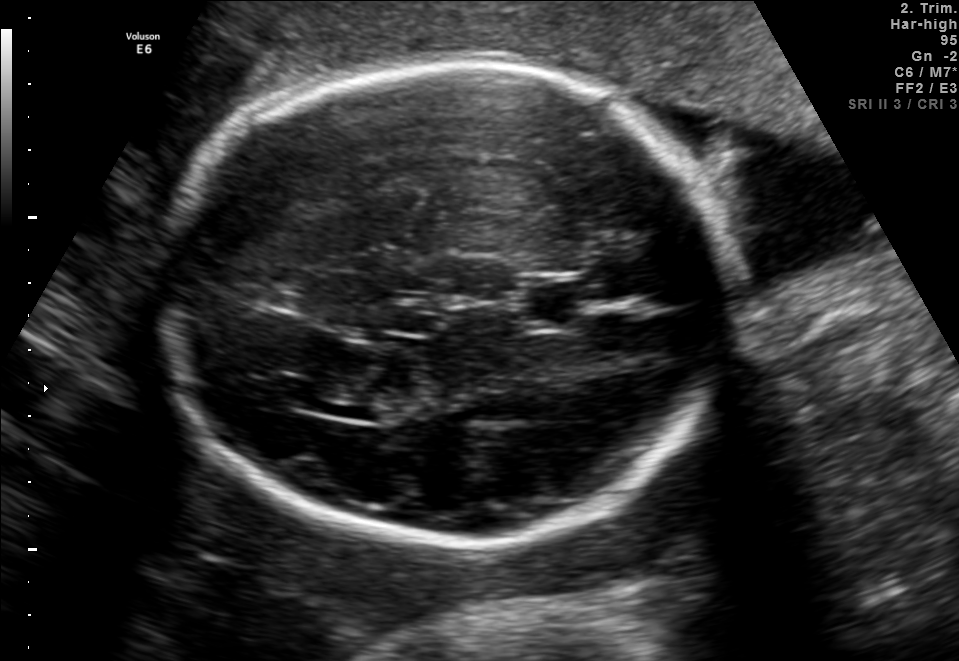
Fetal brain, trans-thalamic plane. Locate the fetal head.

Head: [161,58,726,545]